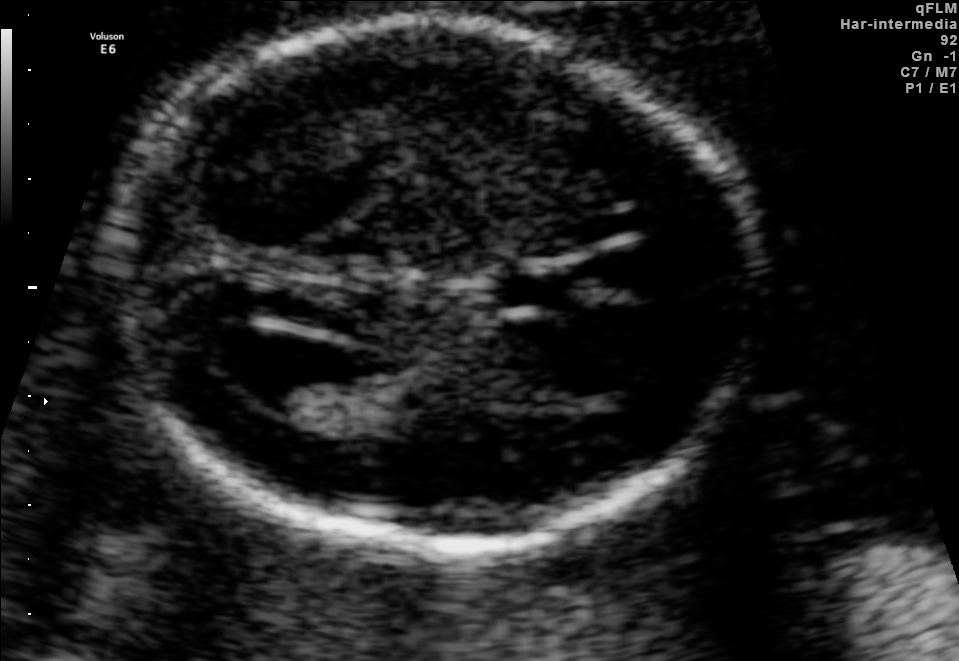
Fetal brain, trans-ventricular plane. Locate the lateral ventricle.

Lateral ventricle: [203,313,342,422]